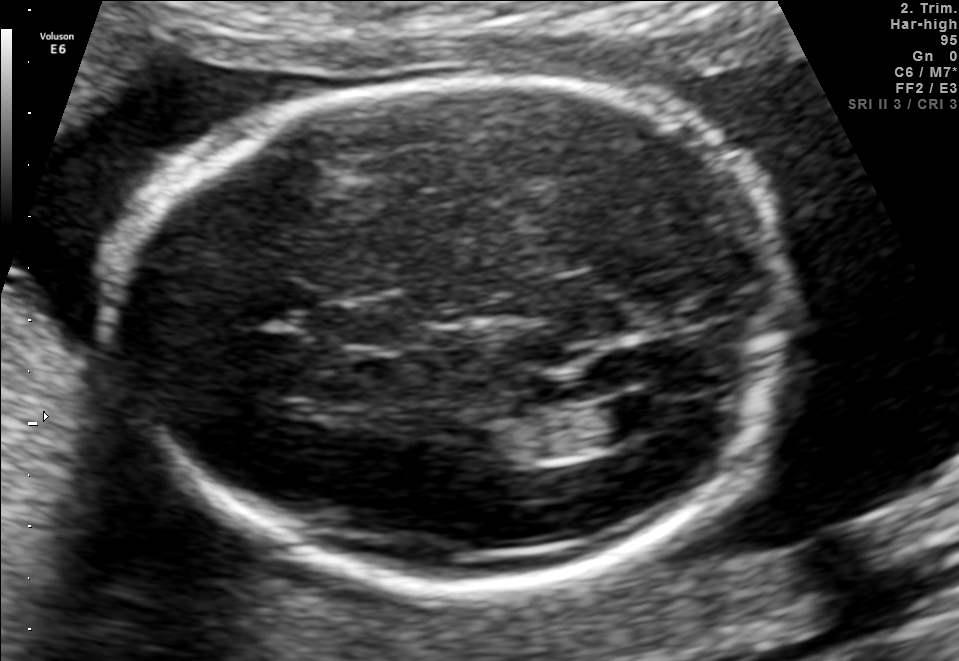
This is a 2D ultrasound frame. Does it show fetal abdomen, fetal brain, fetal femur, fetal thorax, maternal cervix, or other? If it's fetal brain and one of the three standard brain planes (trans-thalamic, trans-cerebellum, trans-ventricular), name which.

Fetal brain (trans-ventricular plane)